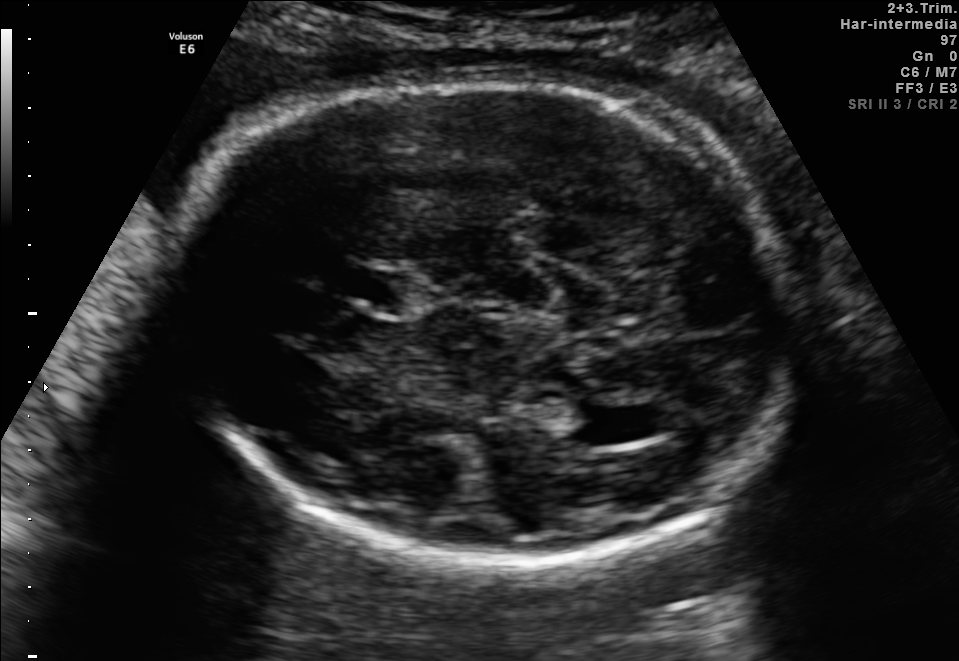
Fetal brain, trans-ventricular plane. Where is the lateral ventricle?

Lateral ventricle bounding box: [546,402,625,446]